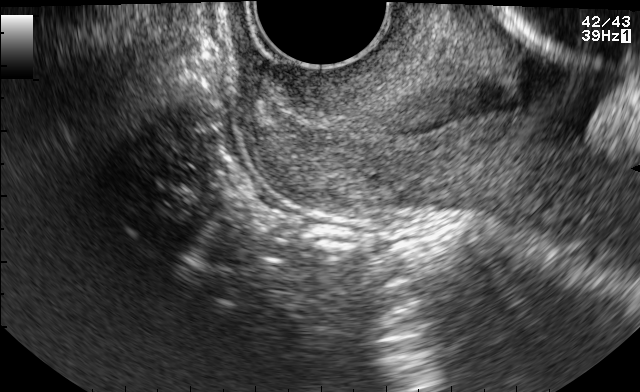
Identify the standard plane in this ultrasound image: fetal abdomen, fetal brain, fetal femur, fetal thorax, maternal cervix, or other. If it's fetal brain and one of the three standard brain planes (trans-thalamic, trans-cerebellum, trans-ventricular), name which.

Maternal cervix